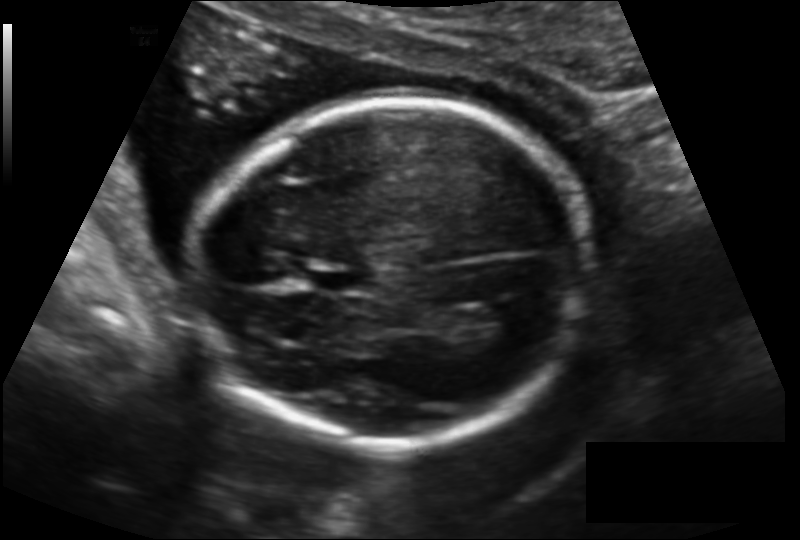
In this fetal head ultrasound, give the bounding box of the cavum septum pellucidum. Image width: 111.8 mm.

[309,264,370,297]